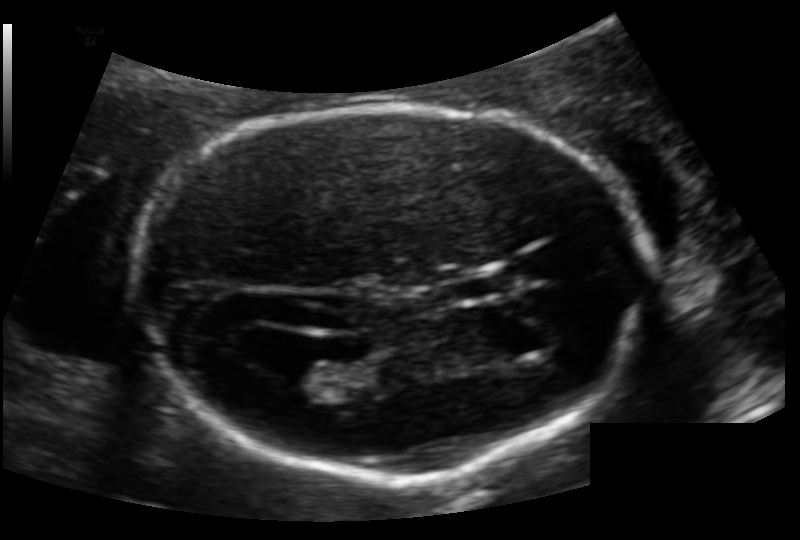
Fetal head ultrasound. Image width: 99.1 mm. Where is the cavum septum pellucidum?

CSP bounding box: [448,266,515,307]